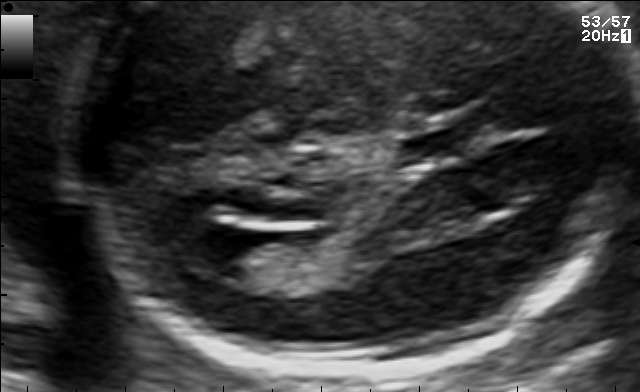
In this fetal brain, trans-ventricular plane, give the bounding box of the lateral ventricle.

[167,212,260,281]